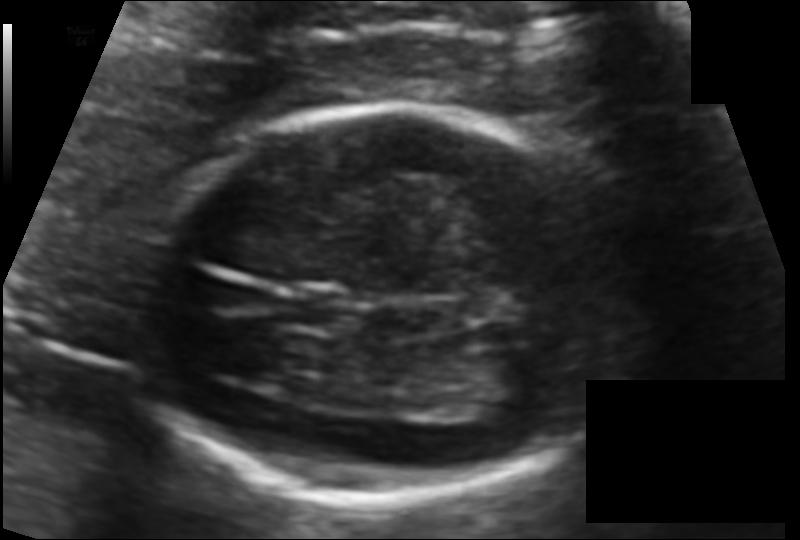
In this fetal head ultrasound, give the bounding box of the fetal head. Image width: 80.0 mm.

[141,105,632,499]